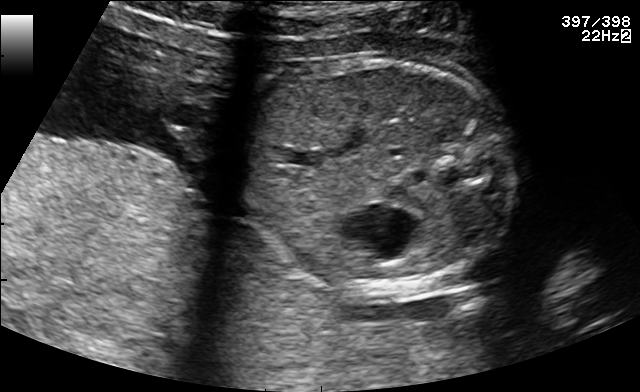
Identify the standard plane in this ultrasound image: fetal abdomen, fetal brain, fetal femur, fetal thorax, maternal cervix, or other. If it's fetal brain and one of the three standard brain planes (trans-thalamic, trans-cerebellum, trans-ventricular), name which.

Fetal abdomen